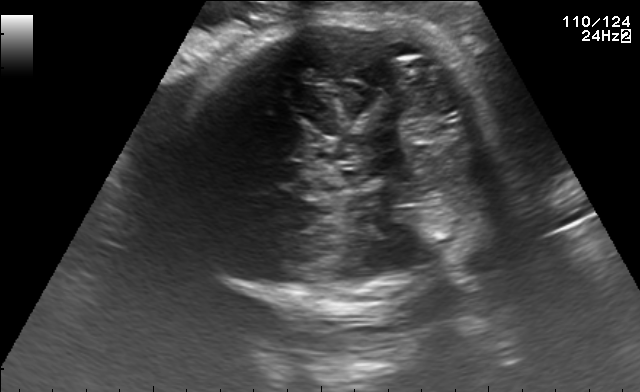
Fetal brain, trans-thalamic plane. Give [x1,y1,x2,y2] bounding boxes for each visible structure among: fetal head, CSP, LV.

Head: [172,17,495,305]